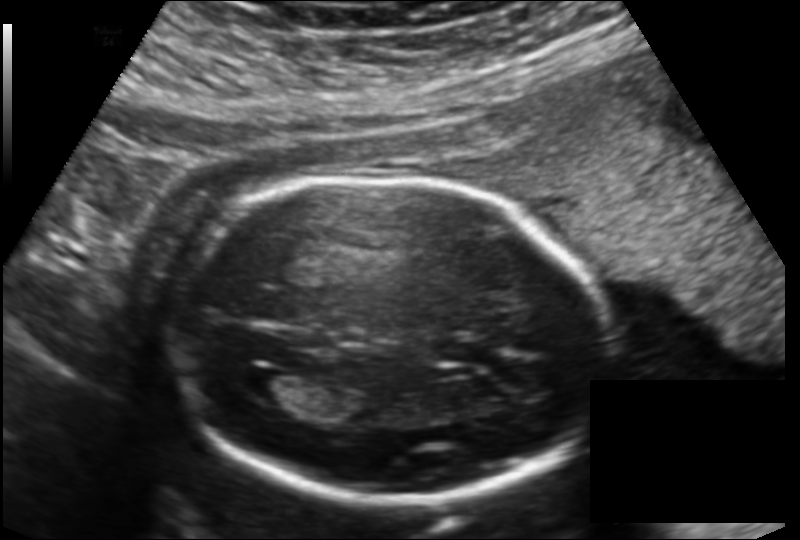
Fetal head ultrasound. Image width: 120.4 mm. Where is the cavum septum pellucidum?

CSP bounding box: [435,337,488,366]